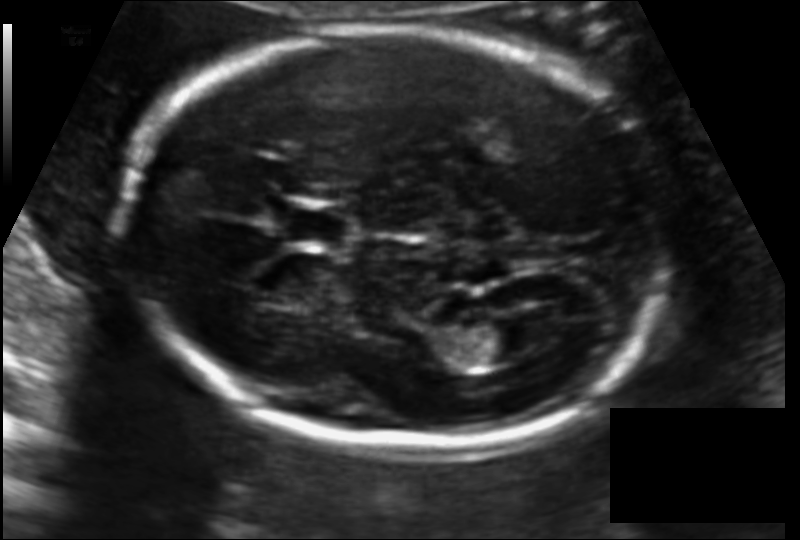
Fetal head ultrasound. Image width: 95.2 mm. Locate the fetal head and, if visible, the cavum septum pellucidum (CSP) and lateral ventricle (LV). Give bounding boxes as [x1,y1,x2,y2].

Head: [123,28,673,447]
CSP: [275,200,355,252]
Lateral ventricle: [456,311,541,371]